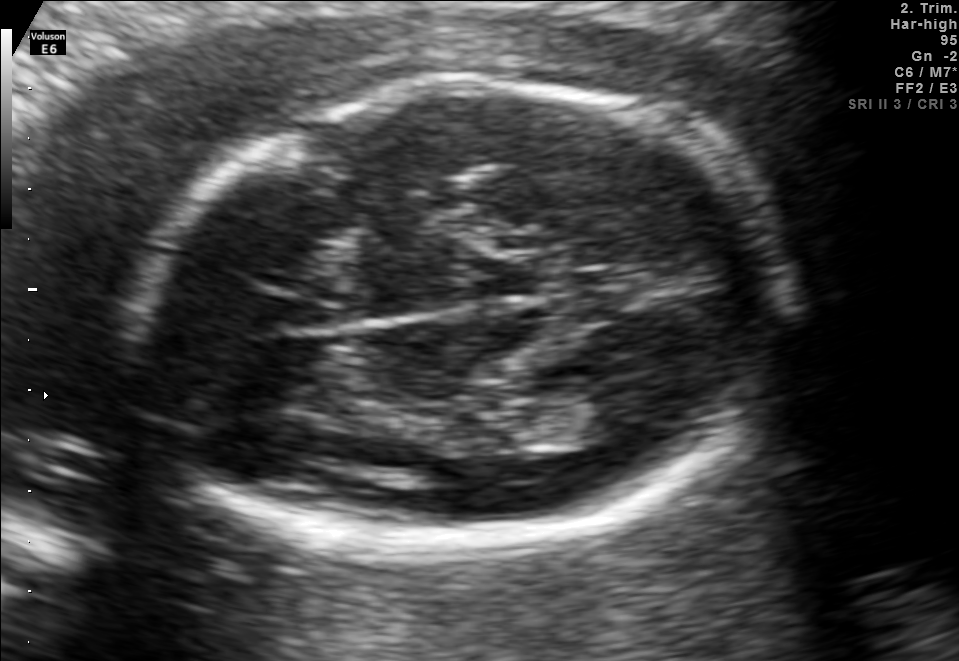
Fetal brain, trans-thalamic plane. Locate the lateral ventricle.

Lateral ventricle: [551,384,639,448]